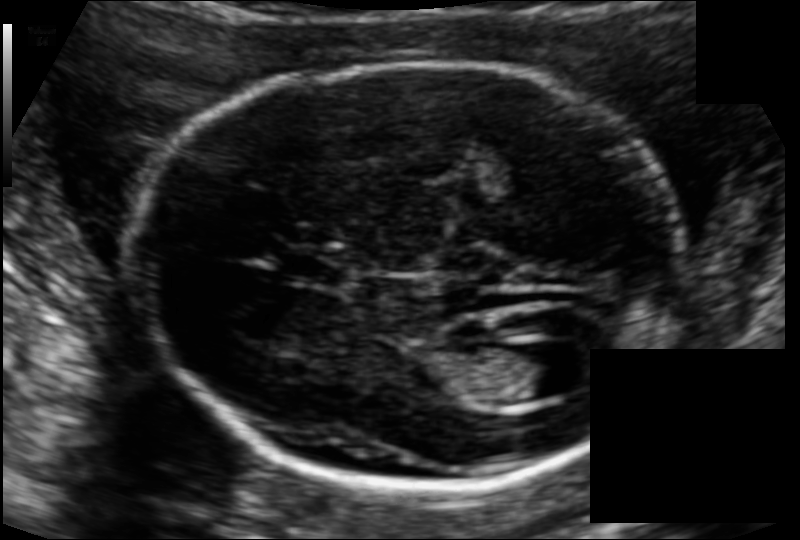
Fetal head ultrasound. Image width: 88.5 mm. Where is the cavum septum pellucidum?

CSP bounding box: [277,248,345,285]